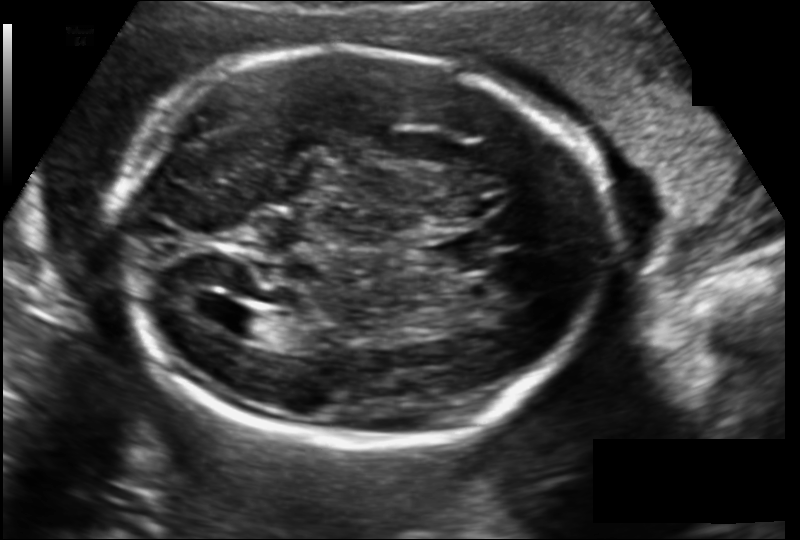
Fetal head ultrasound. Image width: 119.2 mm. Locate the fetal head.

Head: [113,48,606,443]